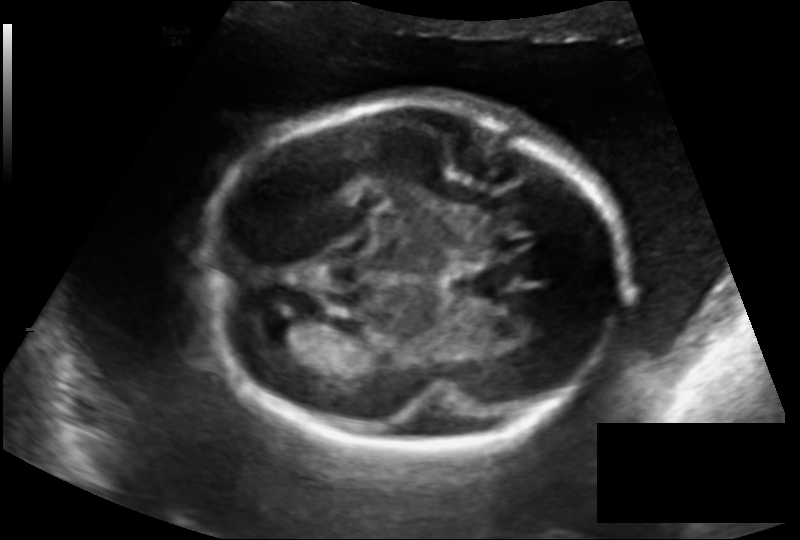
In this fetal head ultrasound, give the bounding box of the lateral ventricle. Image width: 129.7 mm.

[246,302,302,351]